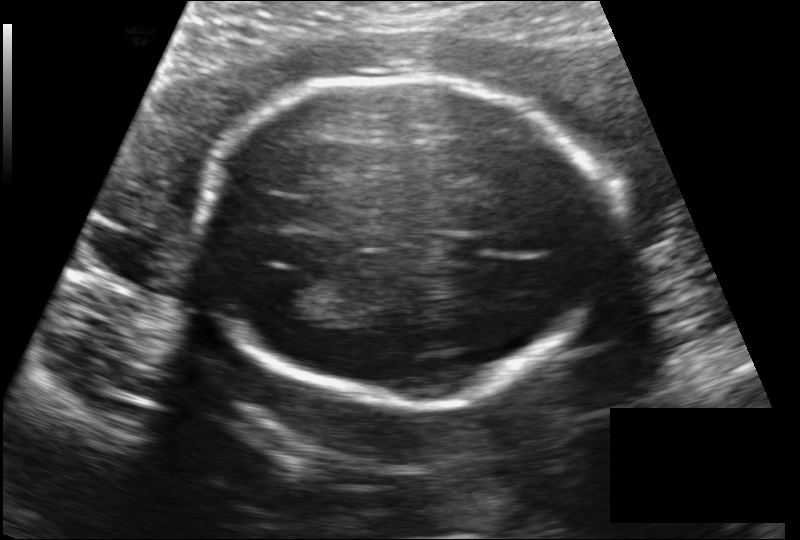
Fetal head ultrasound. Image width: 119.2 mm. Locate the fetal head.

Head: [199,73,598,402]